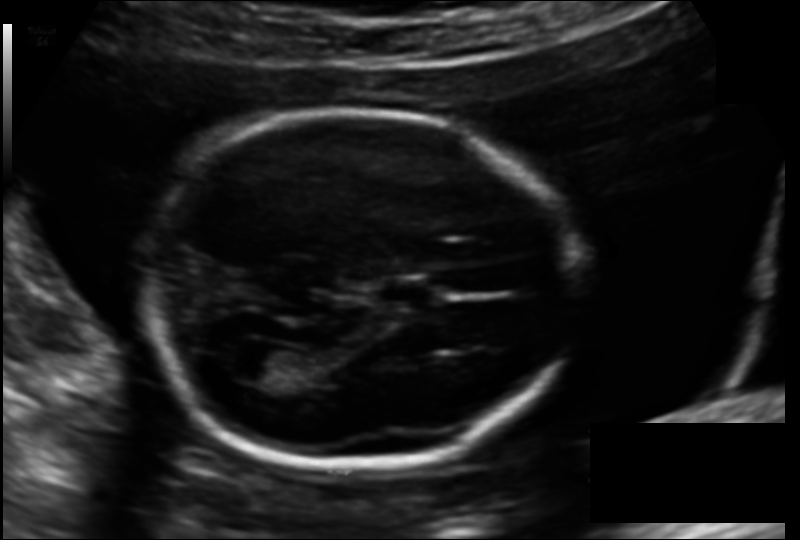
Fetal head ultrasound. Image width: 109.9 mm. Where is the cavum septum pellucidum?

CSP bounding box: [378,277,437,304]